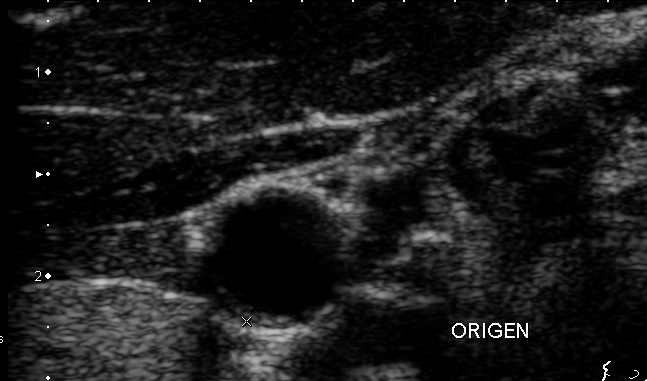
This is a 2D ultrasound frame. Does it show fetal abdomen, fetal brain, fetal femur, fetal thorax, maternal cervix, or other? If it's fetal brain and one of the three standard brain planes (trans-thalamic, trans-cerebellum, trans-ventricular), name which.

Other